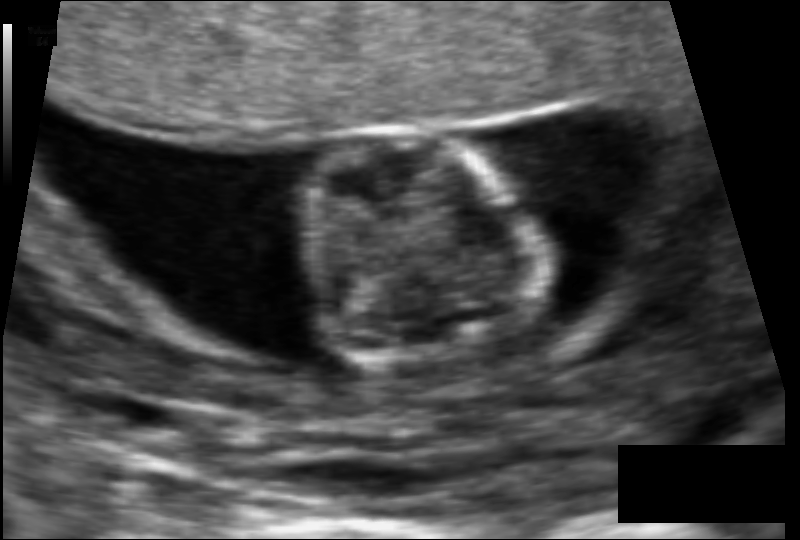
From this fetal ultrasound, estimate the head circumference (image width 63.1 mm).

Head circumference: 63.3 mm.